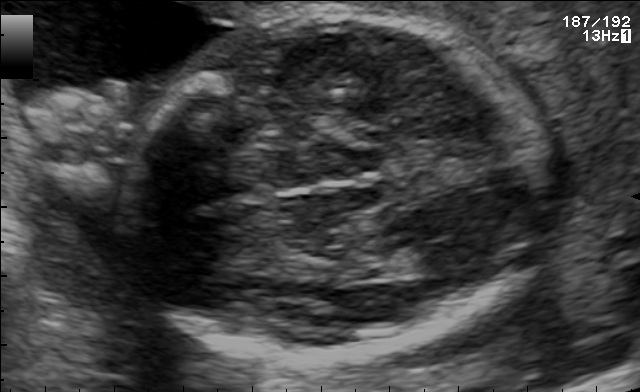
Fetal brain, trans-thalamic plane. Give [x1,y1,x2,y2] bounding boxes for each visible structure among: fetal head, CSP, LV.

Head: [114,14,550,358]